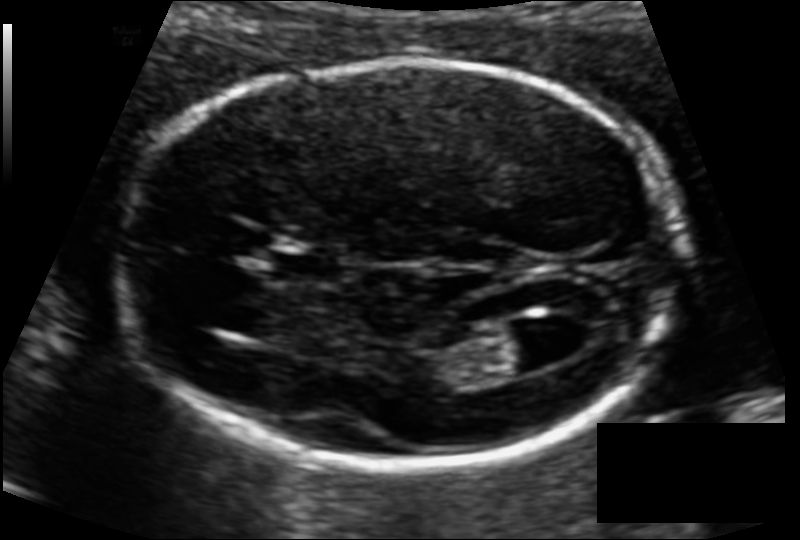
Fetal head ultrasound. Image width: 83.4 mm. Locate the cavum septum pellucidum.

CSP: [272,253,342,281]